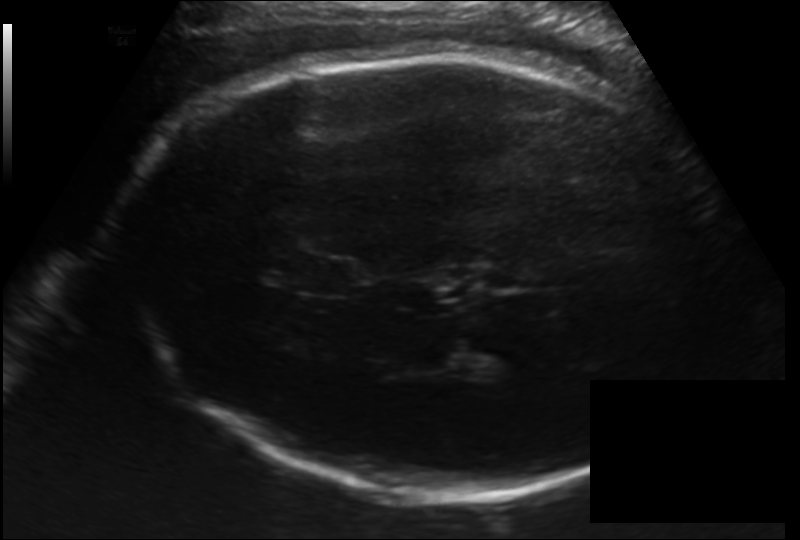
In this fetal head ultrasound, give bounding boxes for the head outline, cavum septum pellucidum (CSP), and lateral ventricle (LV), where visible. Image width: 153.4 mm.

Head: [118,51,727,497]
CSP: [286,251,362,299]